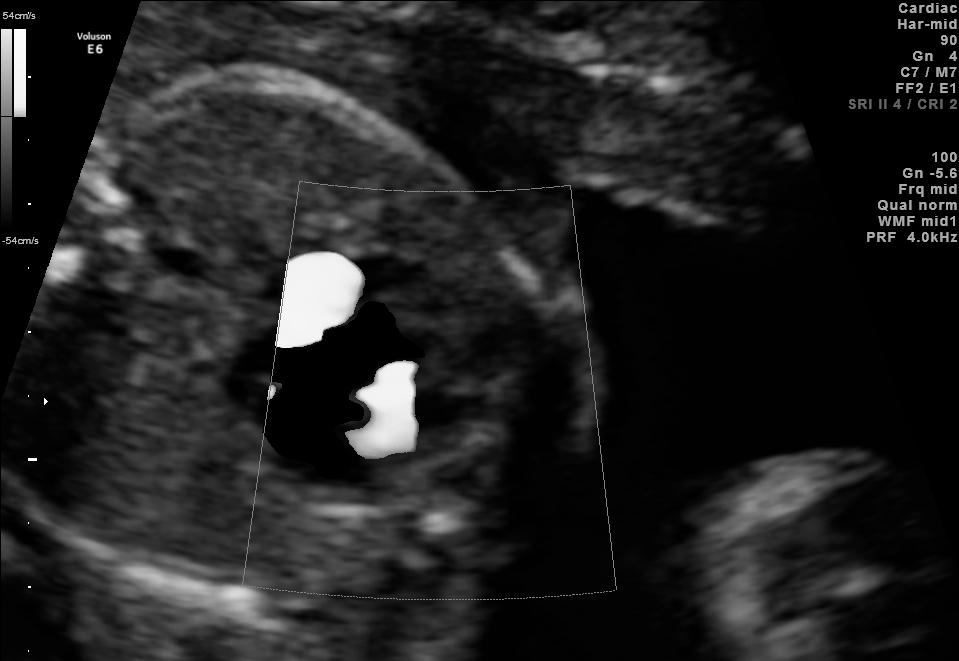
This is a 2D ultrasound frame. Does it show fetal abdomen, fetal brain, fetal femur, fetal thorax, maternal cervix, or other? If it's fetal brain and one of the three standard brain planes (trans-thalamic, trans-cerebellum, trans-ventricular), name which.

Other